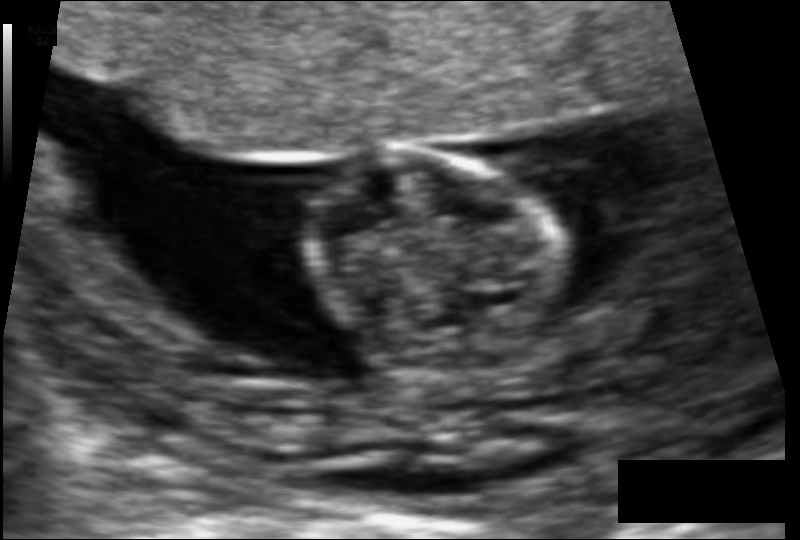
Estimate the fetal head circumference from this 2D ultrasound.

Head circumference: 62.9 mm (image width 63.2 mm).